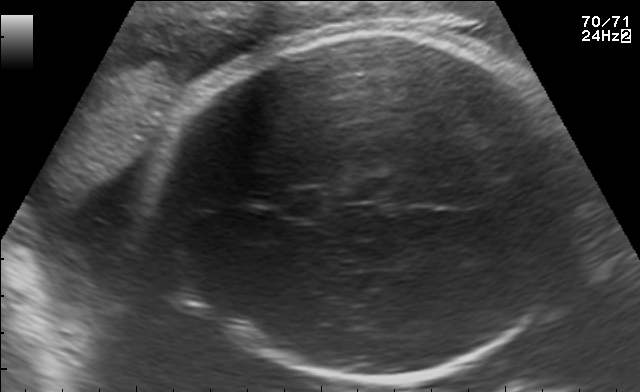
Fetal brain, trans-thalamic plane. Where is the fetal head?

Head bounding box: [153,30,588,375]